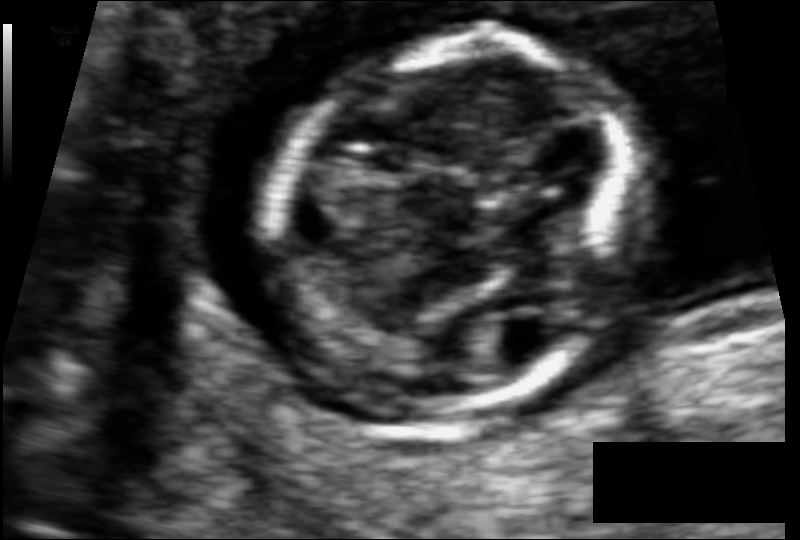
From this fetal ultrasound, estimate the head circumference (image width 49.9 mm).

Head circumference: 76.2 mm.